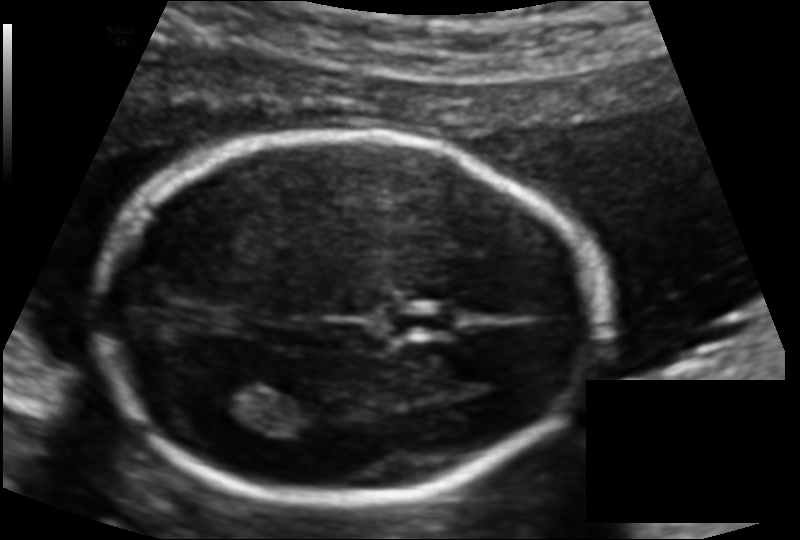
Fetal head ultrasound. Image width: 91.6 mm. Locate the cavum septum pellucidum.

CSP: [389,307,453,336]